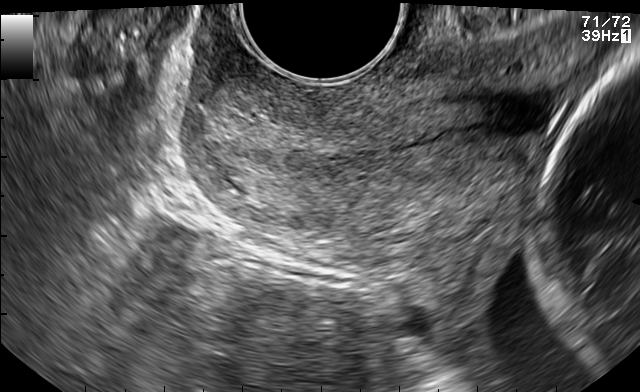
This is a 2D ultrasound frame. Does it show fetal abdomen, fetal brain, fetal femur, fetal thorax, maternal cervix, or other? If it's fetal brain and one of the three standard brain planes (trans-thalamic, trans-cerebellum, trans-ventricular), name which.

Maternal cervix